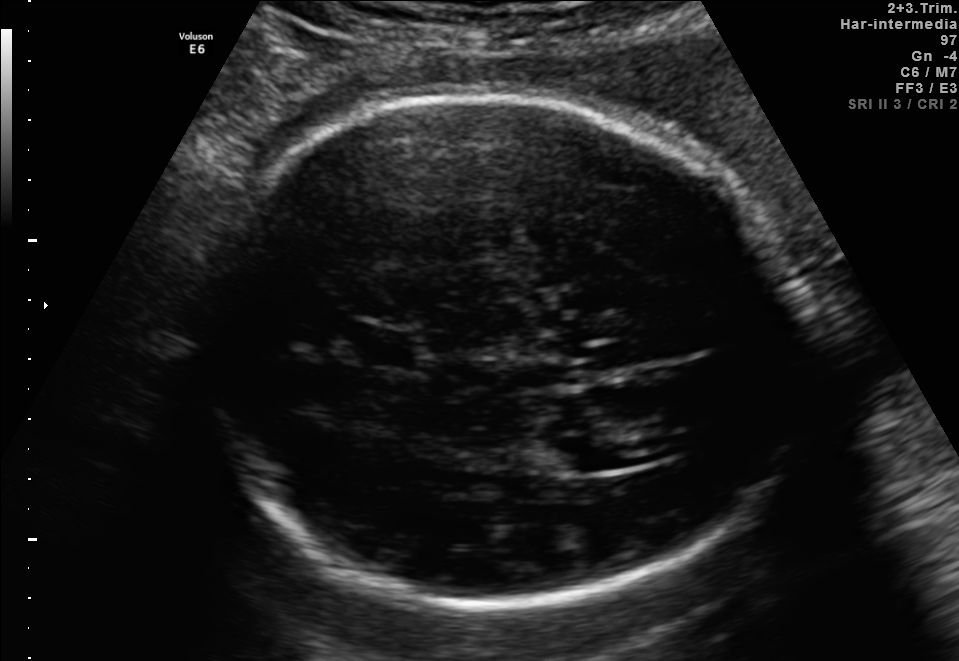
In this fetal brain, trans-ventricular plane, give the bounding box of the fetal head.

[187,87,824,616]